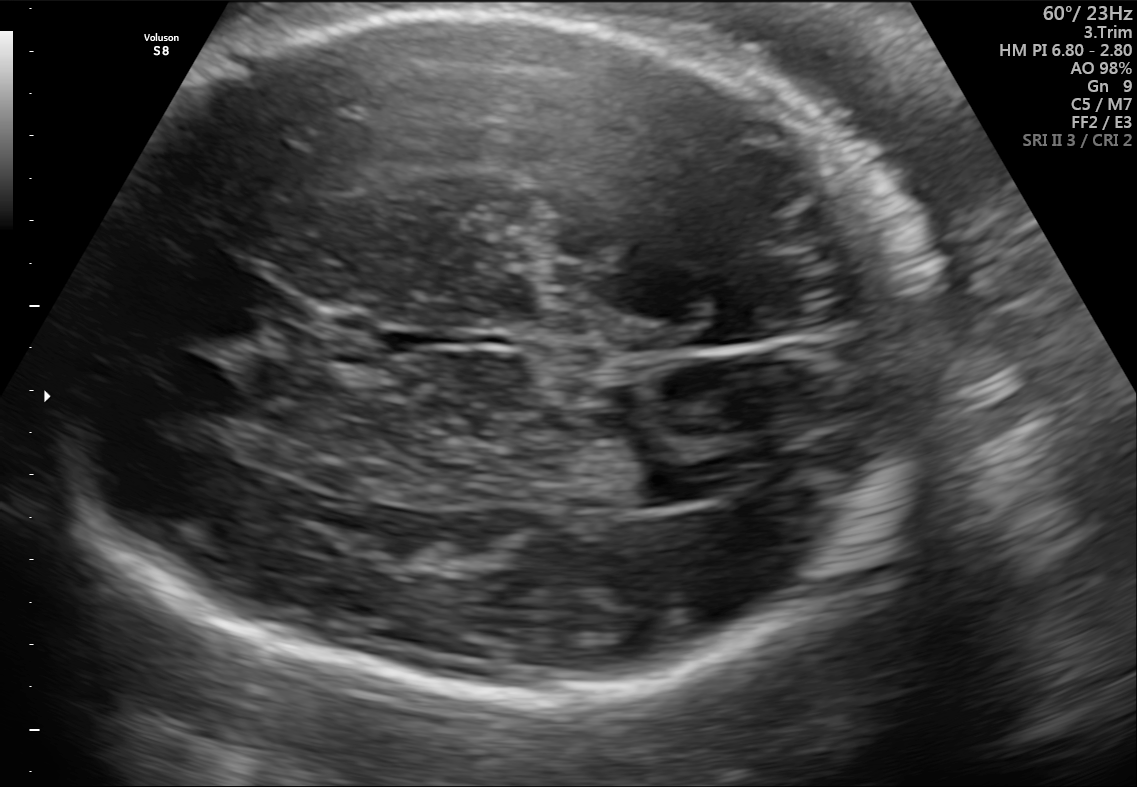
In this fetal brain, trans-ventricular plane, give the bounding box of the fetal head.

[76,8,928,693]